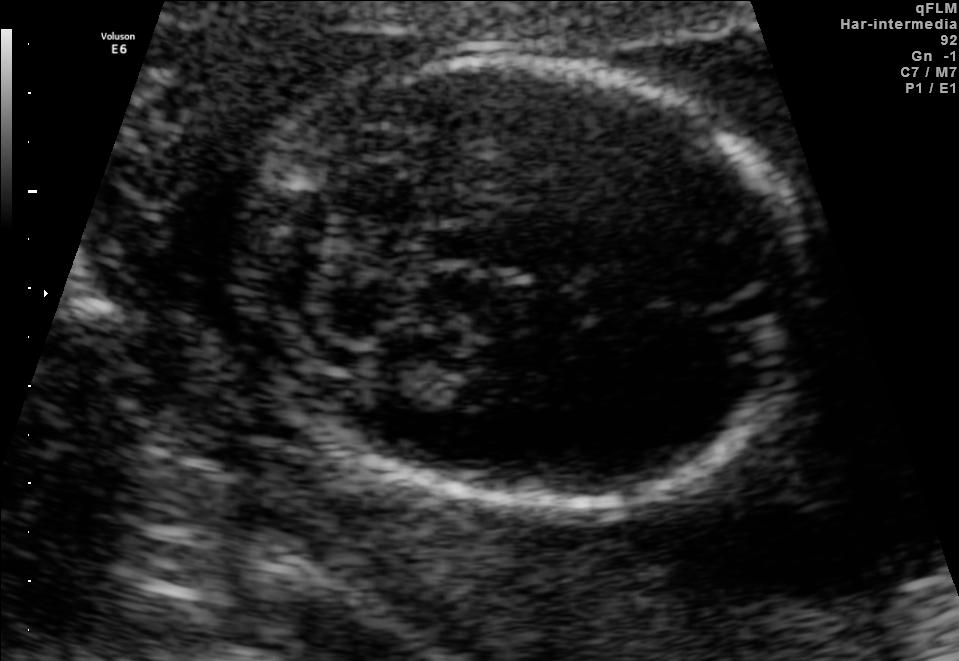
In this fetal brain, trans-cerebellum plane, give the bounding box of the fetal head.

[245,58,810,511]